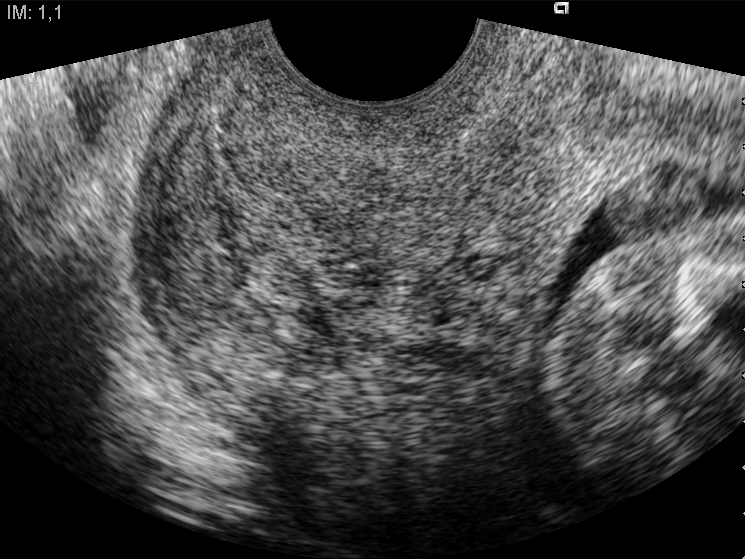
Identify the standard plane in this ultrasound image: fetal abdomen, fetal brain, fetal femur, fetal thorax, maternal cervix, or other. If it's fetal brain and one of the three standard brain planes (trans-thalamic, trans-cerebellum, trans-ventricular), name which.

Maternal cervix